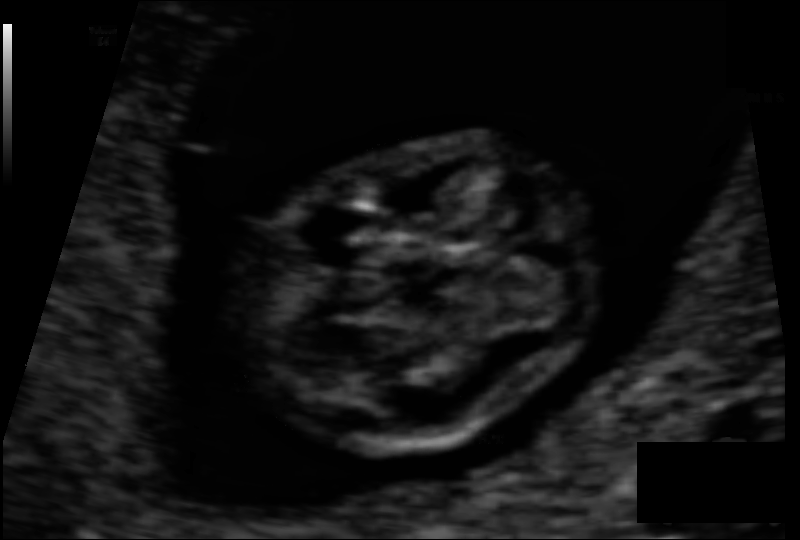
What is the fetal head circumference? Image width is 48.2 mm.

65.0 mm